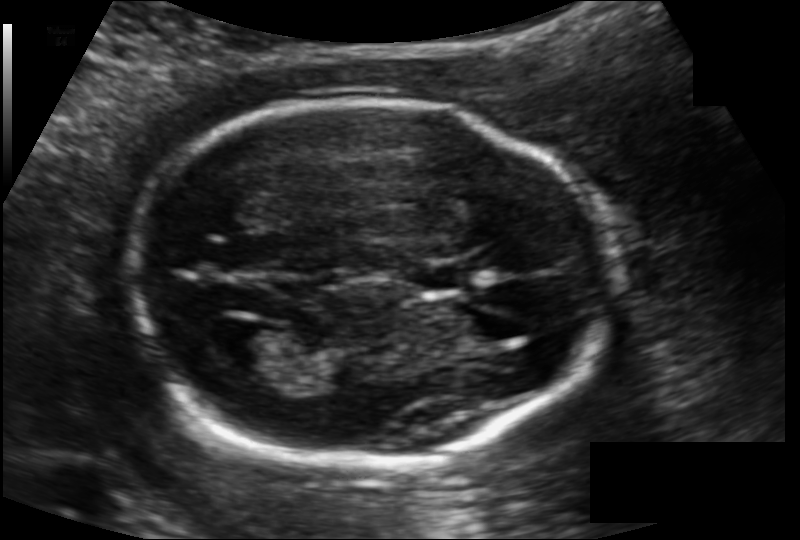
In this fetal head ultrasound, give the bounding box of the fetal head. Image width: 96.5 mm.

[127,101,615,463]